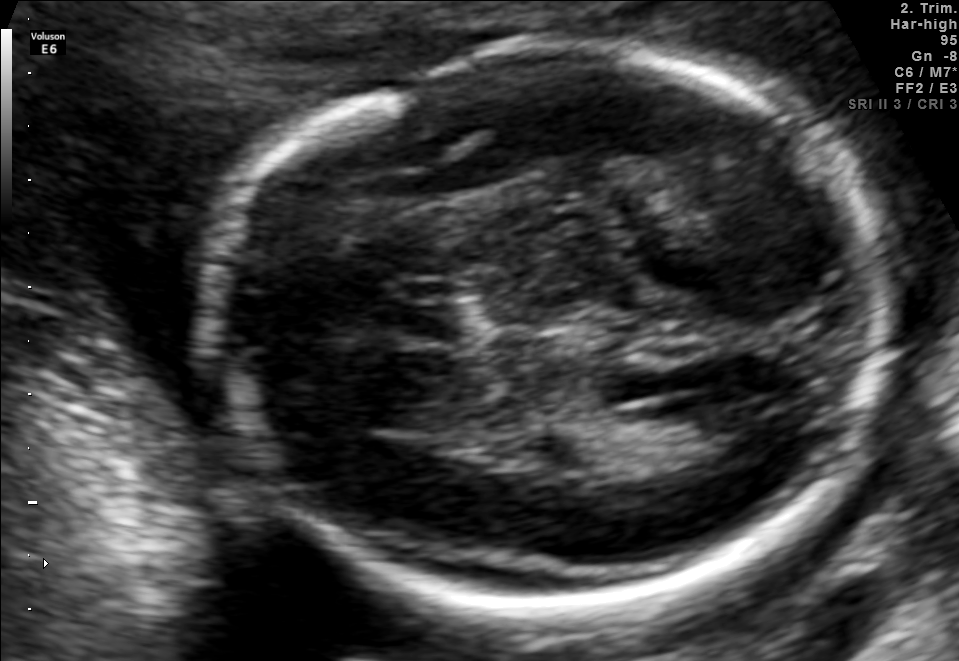
In this fetal brain, trans-ventricular plane, give the bounding box of the cavum septum pellucidum.

[376,289,486,346]